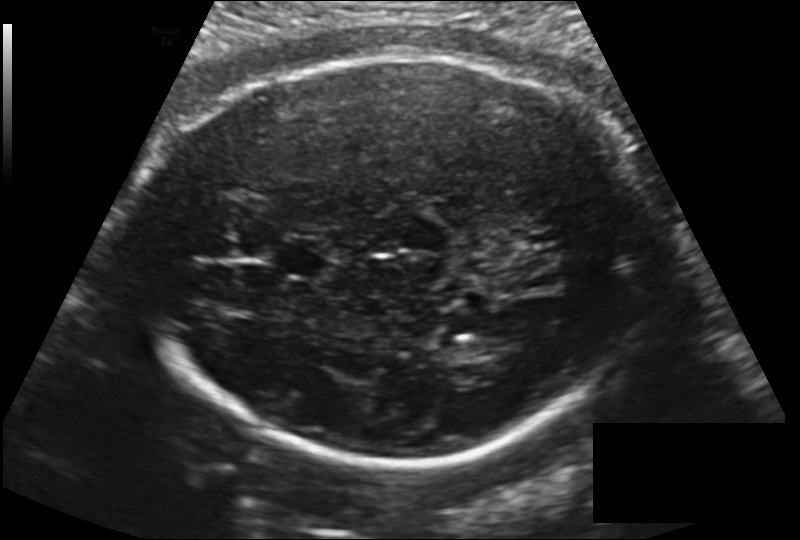
In this fetal head ultrasound, give bounding boxes for the head outline, cavum septum pellucidum (CSP), and lateral ventricle (LV), where visible. Image width: 144.8 mm.

Head: [134,58,657,464]
CSP: [274,237,336,279]